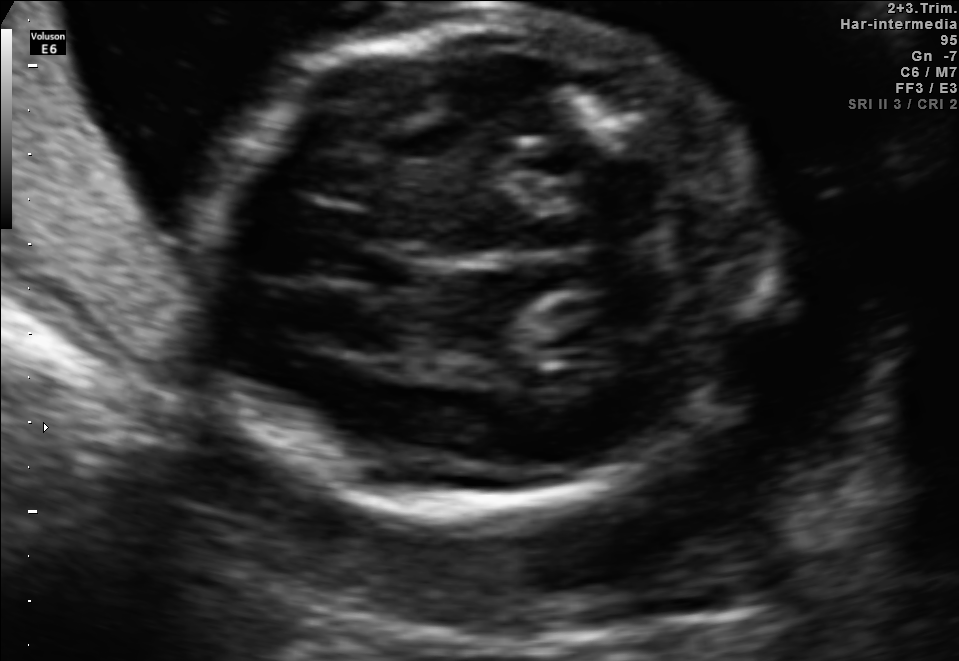
Fetal brain, trans-cerebellum plane. Locate the fetal head and, if visible, the cavum septum pellucidum (CSP) and lateral ventricle (LV). Give bounding boxes as [x1,y1,x2,y2].

Head: [198,5,763,508]
CSP: [348,245,426,295]